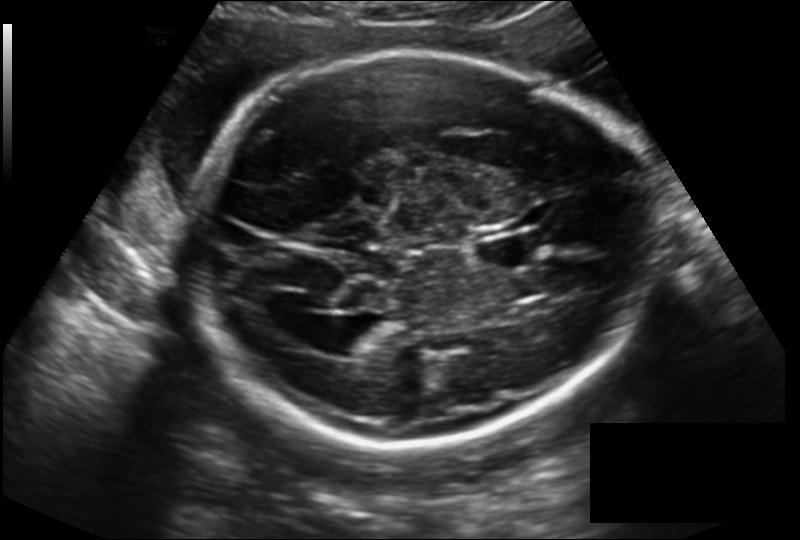
Fetal head ultrasound. Image width: 155.0 mm. Where is the fetal head?

Head bounding box: [187,51,648,446]